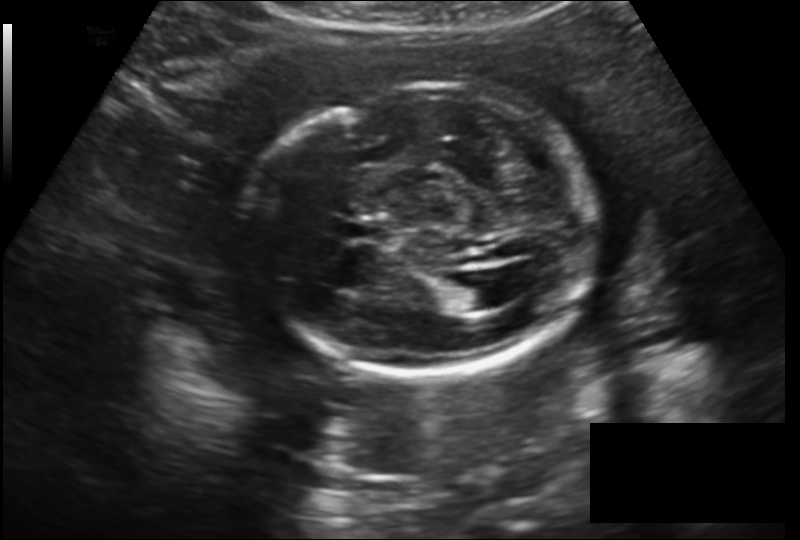
Fetal head ultrasound. Image width: 145.7 mm. Where is the fetal head?

Head bounding box: [246,85,596,373]